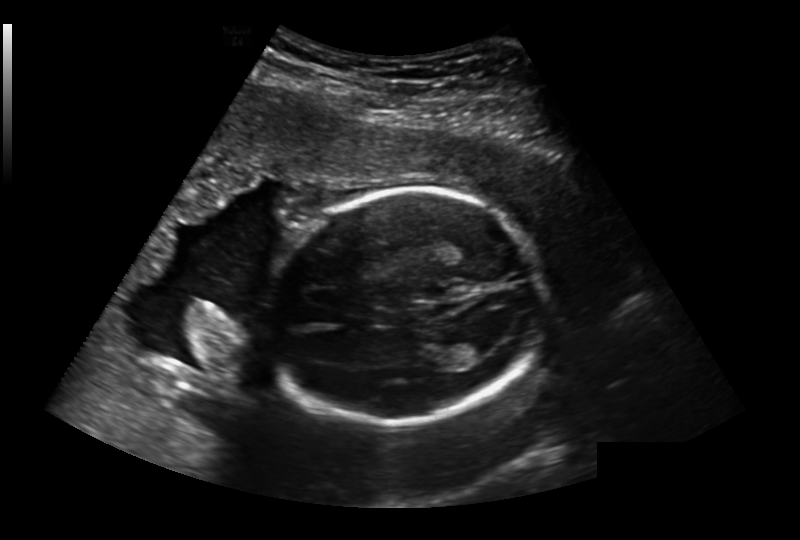
From this fetal ultrasound, estimate the head circumference (image width 188.7 mm).

Head circumference: 193.1 mm.